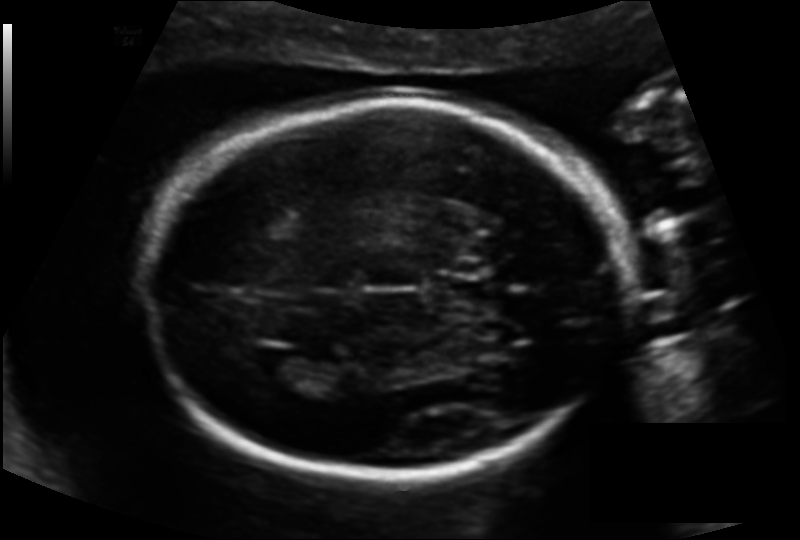
What is the fetal head circumference? Image width is 107.7 mm.

186.8 mm